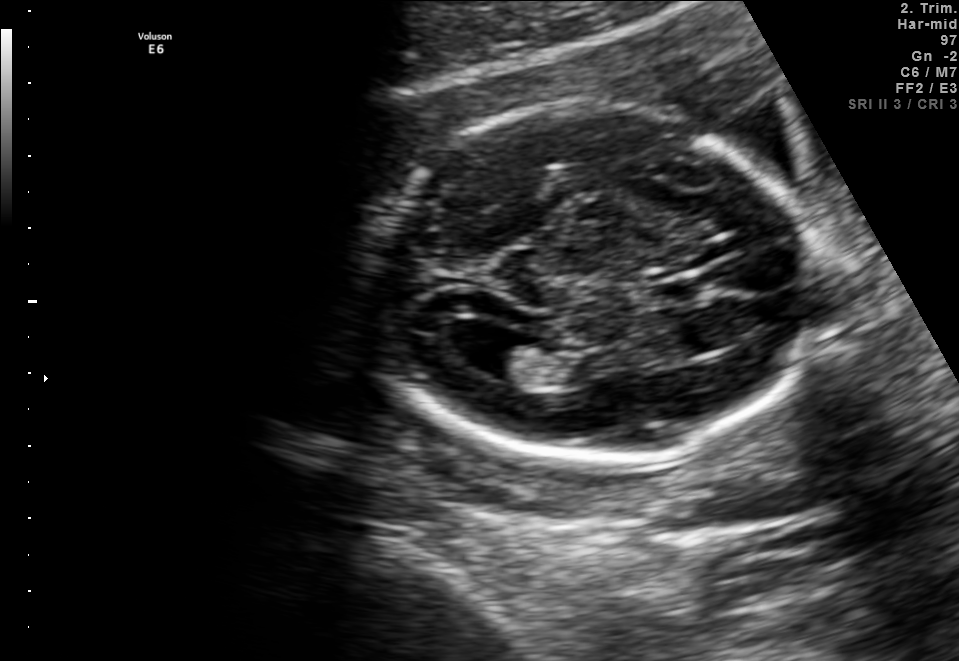
In this fetal brain, trans-ventricular plane, give the bounding box of the cavum septum pellucidum.

[646,273,717,308]